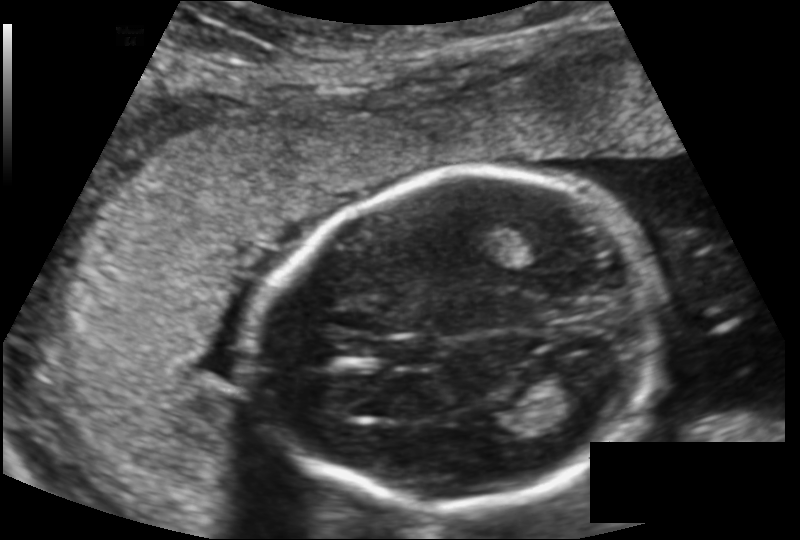
Fetal head ultrasound. Image width: 119.2 mm. Locate the lateral ventricle.

Lateral ventricle: [540,349,615,417]